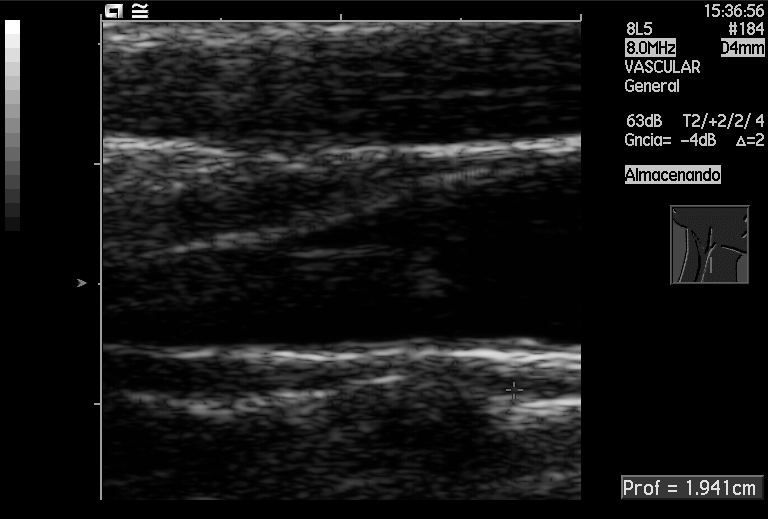
This is a 2D ultrasound frame. Does it show fetal abdomen, fetal brain, fetal femur, fetal thorax, maternal cervix, or other? If it's fetal brain and one of the three standard brain planes (trans-thalamic, trans-cerebellum, trans-ventricular), name which.

Other